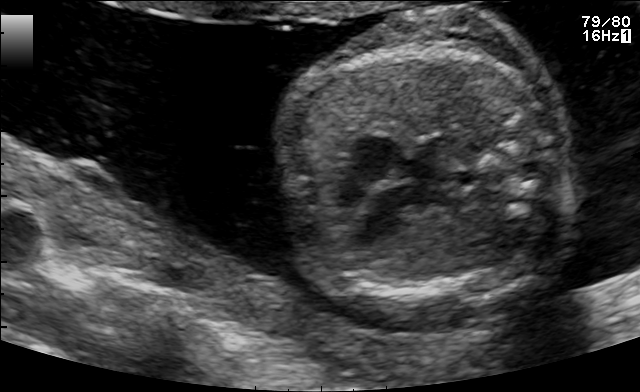
This is a 2D ultrasound frame. Does it show fetal abdomen, fetal brain, fetal femur, fetal thorax, maternal cervix, or other? If it's fetal brain and one of the three standard brain planes (trans-thalamic, trans-cerebellum, trans-ventricular), name which.

Fetal thorax